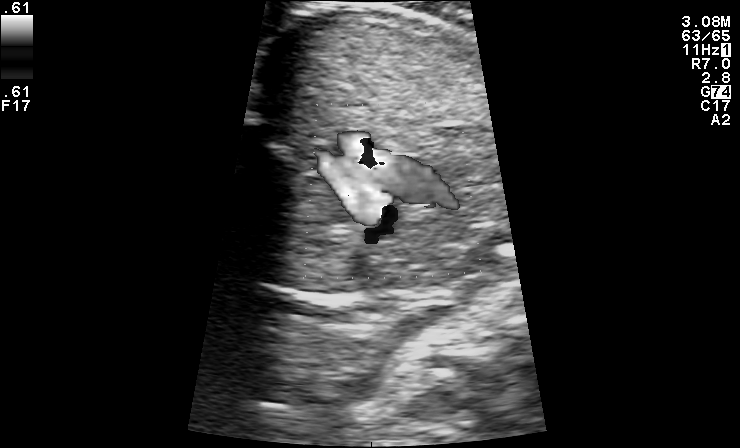
Classify this ultrasound image as one of these — fetal abdomen, fetal brain, fetal femur, fetal thorax, maternal cervix, or other. If it's fetal brain and one of the three standard brain planes (trans-thalamic, trans-cerebellum, trans-ventricular), name which.

Other